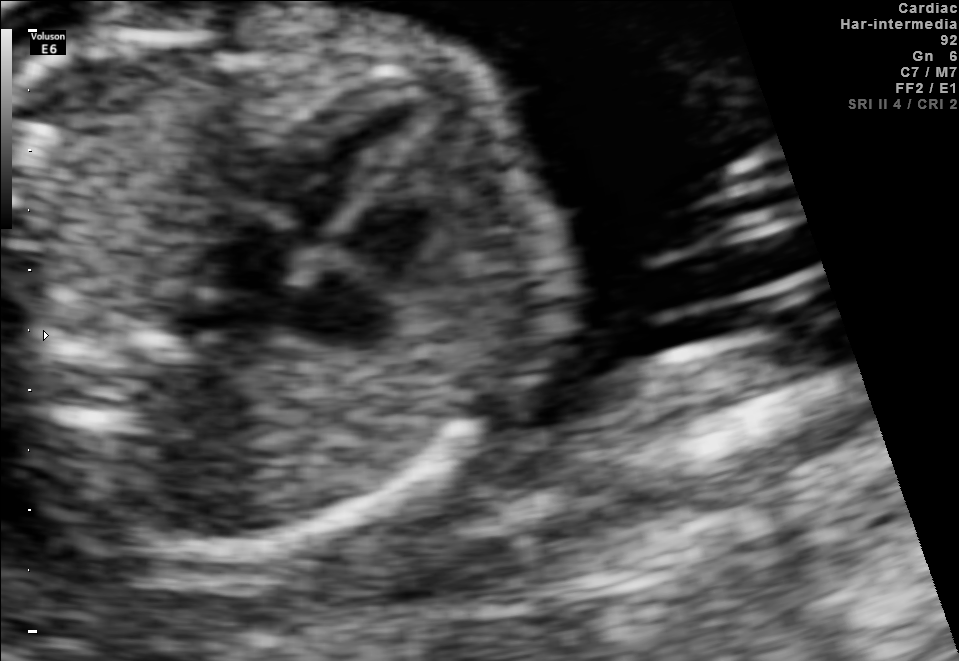
This is a 2D ultrasound frame. Does it show fetal abdomen, fetal brain, fetal femur, fetal thorax, maternal cervix, or other? If it's fetal brain and one of the three standard brain planes (trans-thalamic, trans-cerebellum, trans-ventricular), name which.

Fetal thorax